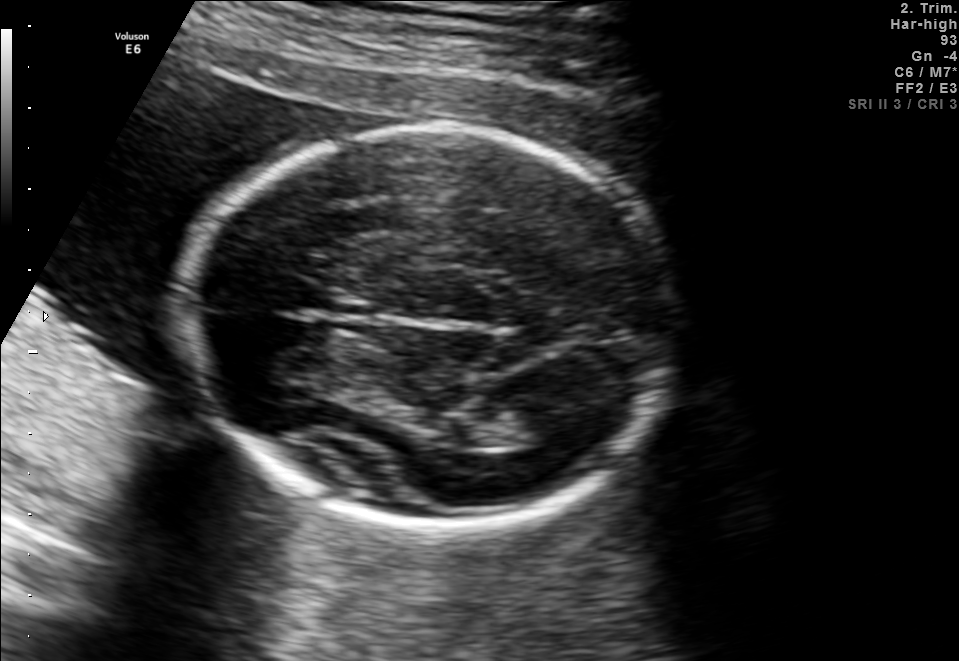
Fetal brain, trans-thalamic plane. Locate the fetal head.

Head: [183,127,676,522]